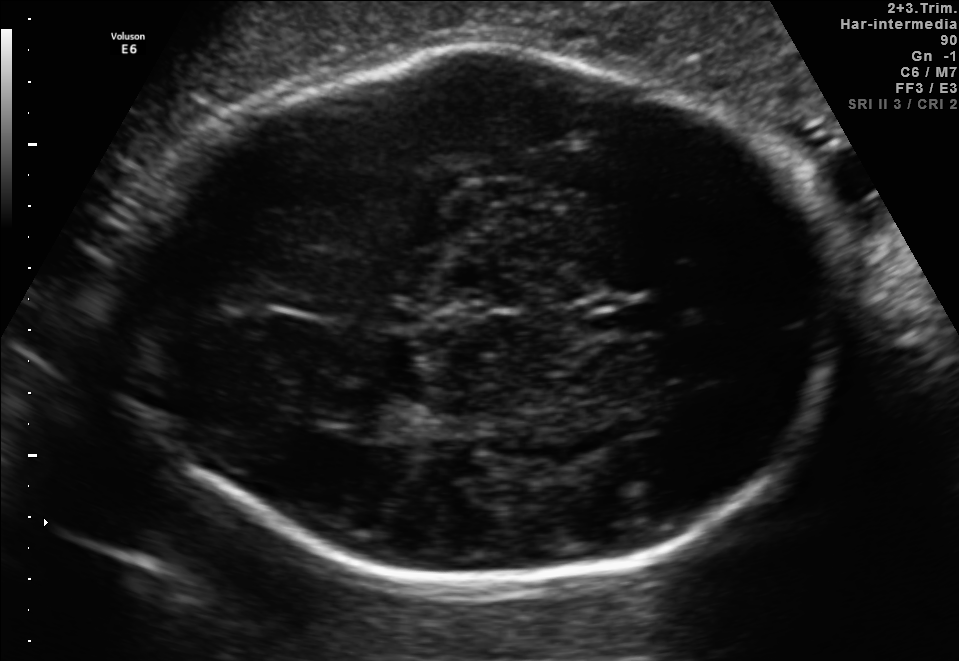
Fetal brain, trans-thalamic plane. Give [x1,y1,x2,y2] bounding boxes for each visible structure among: fetal head, CSP, LV.

Head: [102,50,841,579]
CSP: [578,296,659,340]